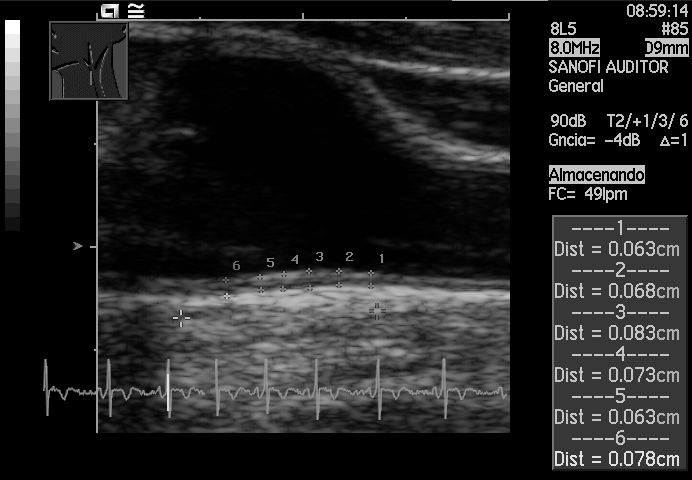
Which standard ultrasound plane is shown: fetal abdomen, fetal brain, fetal femur, fetal thorax, maternal cervix, or other? If it's fetal brain and one of the three standard brain planes (trans-thalamic, trans-cerebellum, trans-ventricular), name which.

Other